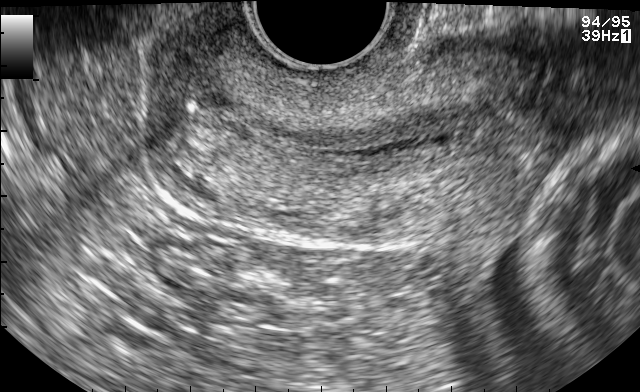
Classify this ultrasound image as one of these — fetal abdomen, fetal brain, fetal femur, fetal thorax, maternal cervix, or other. If it's fetal brain and one of the three standard brain planes (trans-thalamic, trans-cerebellum, trans-ventricular), name which.

Maternal cervix